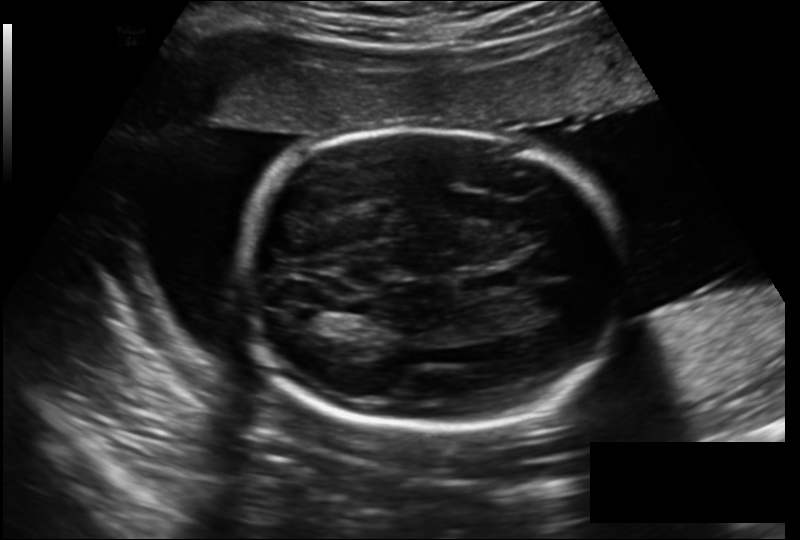
Fetal head ultrasound. Image width: 164.7 mm. Where is the lateral ventricle?

Lateral ventricle bounding box: [283,305,323,332]